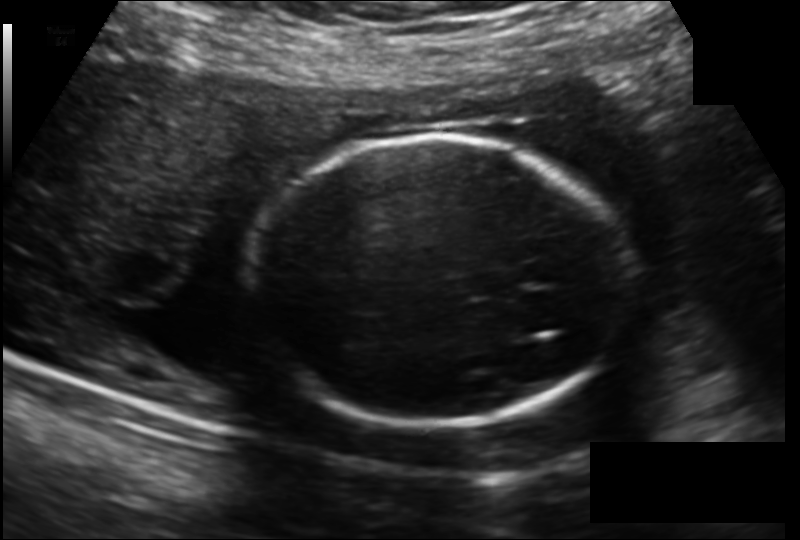
In this fetal head ultrasound, give the bounding box of the fetal head. Image width: 132.5 mm.

[251,140,624,426]